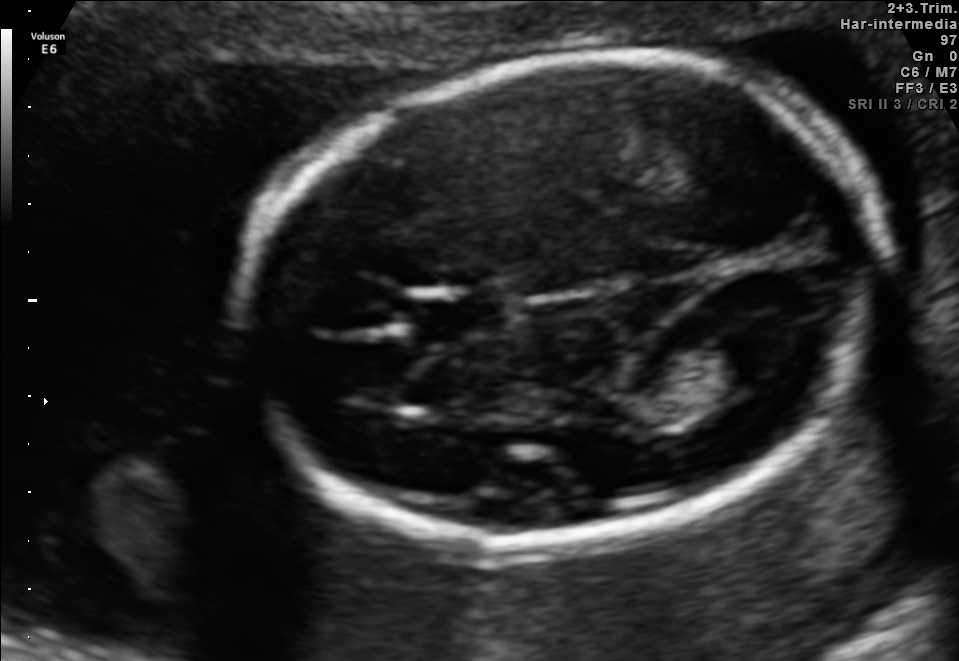
Fetal brain, trans-ventricular plane. Where is the fetal head?

Head bounding box: [235,49,896,564]